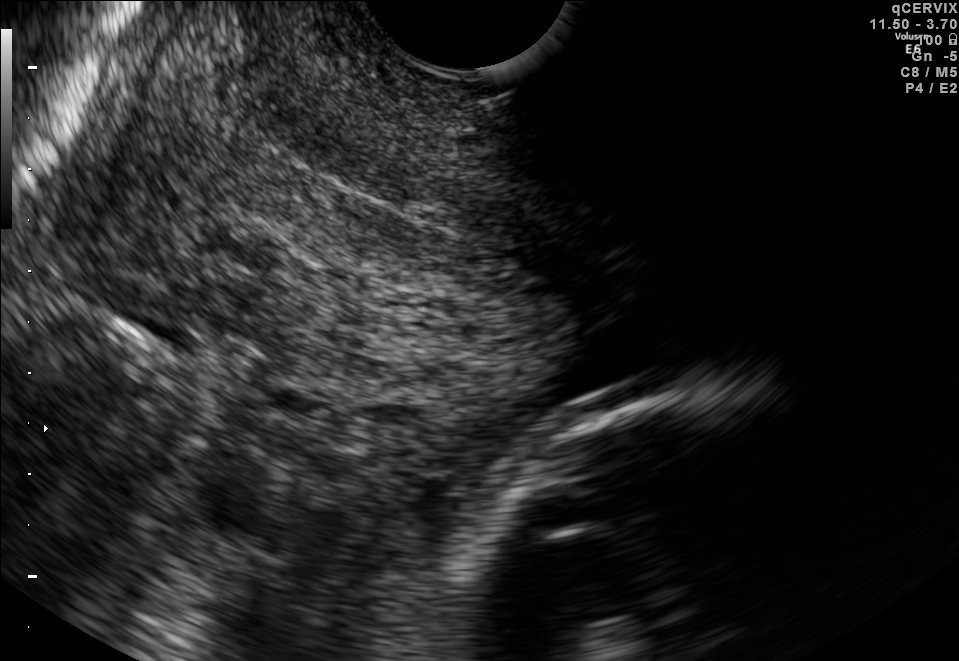
Classify this ultrasound image as one of these — fetal abdomen, fetal brain, fetal femur, fetal thorax, maternal cervix, or other. If it's fetal brain and one of the three standard brain planes (trans-thalamic, trans-cerebellum, trans-ventricular), name which.

Maternal cervix